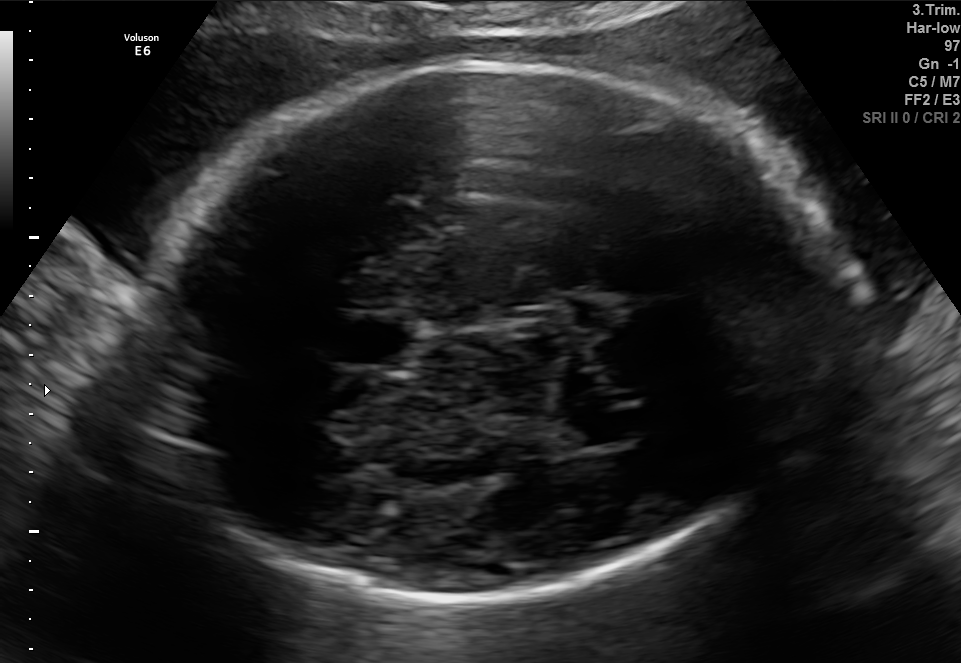
Fetal brain, trans-thalamic plane. Locate the fetal head.

Head: [138,61,847,596]